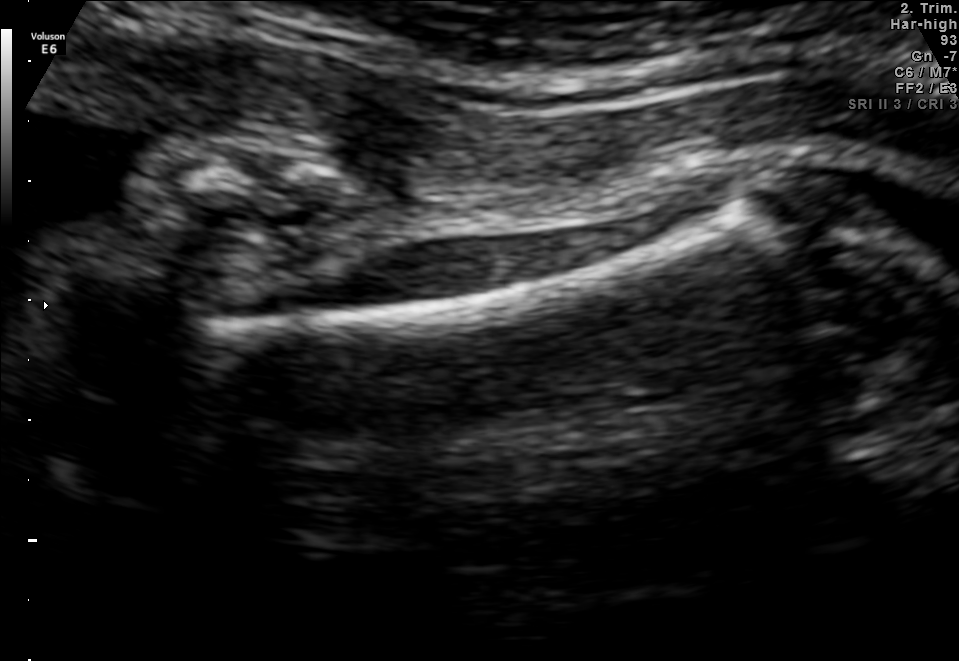
Identify the standard plane in this ultrasound image: fetal abdomen, fetal brain, fetal femur, fetal thorax, maternal cervix, or other. If it's fetal brain and one of the three standard brain planes (trans-thalamic, trans-cerebellum, trans-ventricular), name which.

Fetal femur